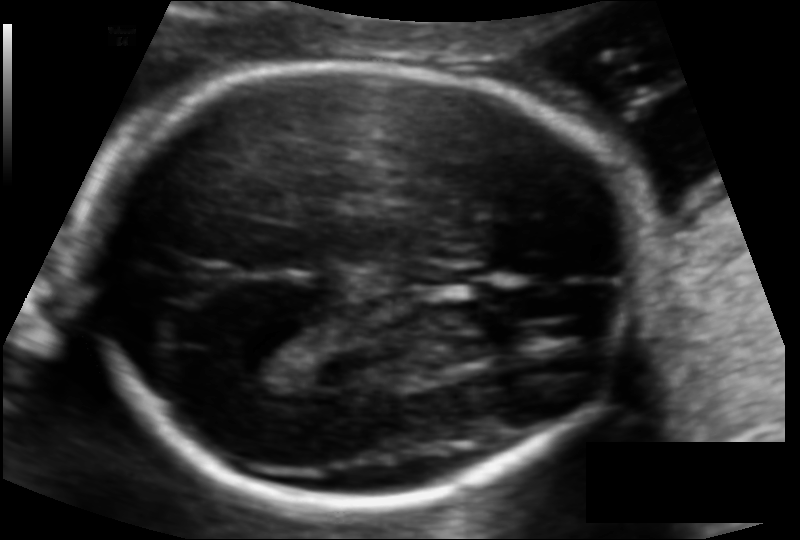
What is the fetal head circumference? Image width is 86.6 mm.

176.2 mm